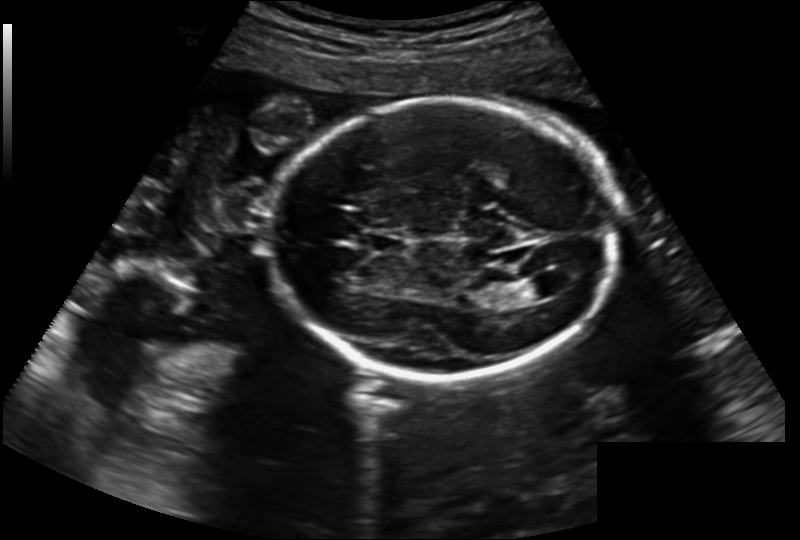
Fetal head ultrasound. Image width: 161.7 mm. Where is the fetal head?

Head bounding box: [267,100,618,378]